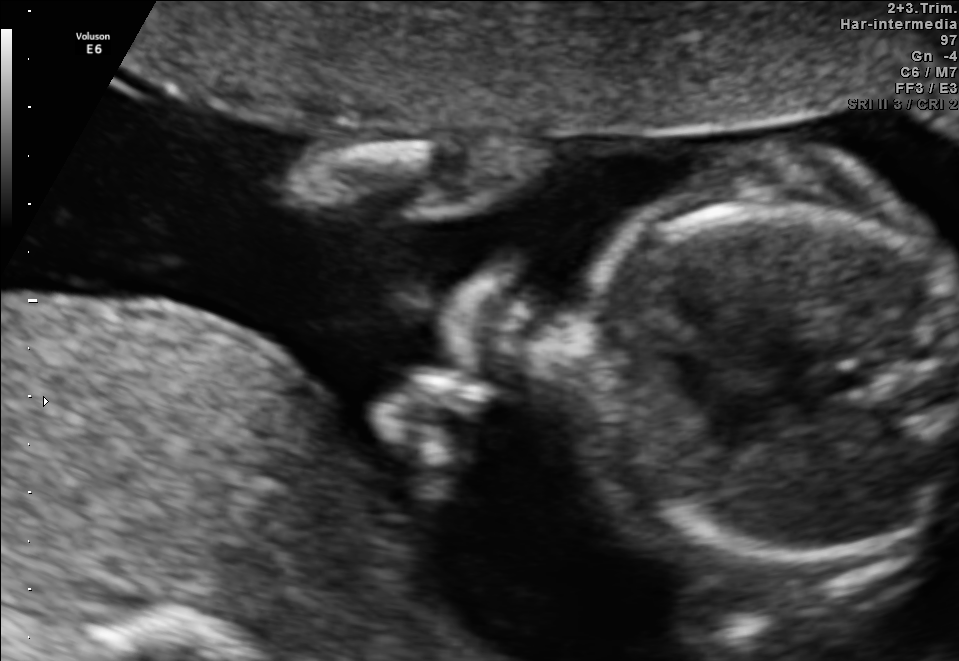
Classify this ultrasound image as one of these — fetal abdomen, fetal brain, fetal femur, fetal thorax, maternal cervix, or other. If it's fetal brain and one of the three standard brain planes (trans-thalamic, trans-cerebellum, trans-ventricular), name which.

Fetal thorax